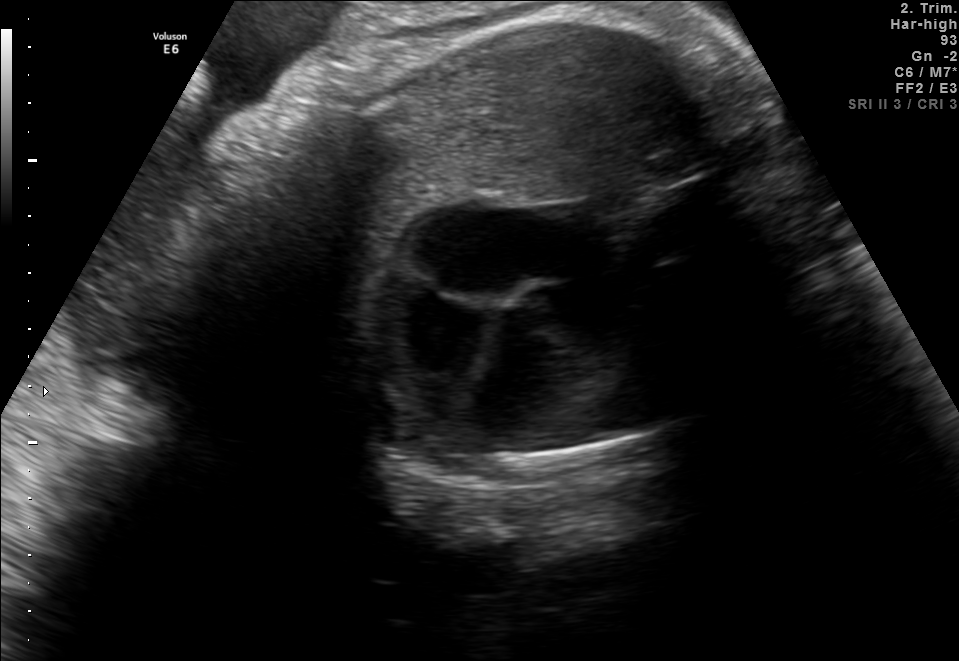
This is a 2D ultrasound frame. Does it show fetal abdomen, fetal brain, fetal femur, fetal thorax, maternal cervix, or other? If it's fetal brain and one of the three standard brain planes (trans-thalamic, trans-cerebellum, trans-ventricular), name which.

Fetal thorax